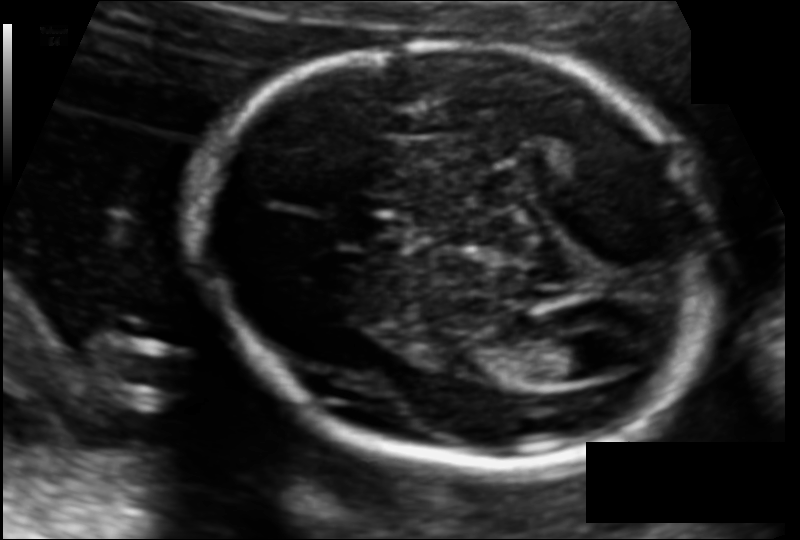
In this fetal head ultrasound, give the bounding box of the cavum septum pellucidum. Image width: 87.7 mm.

[331,211,403,249]